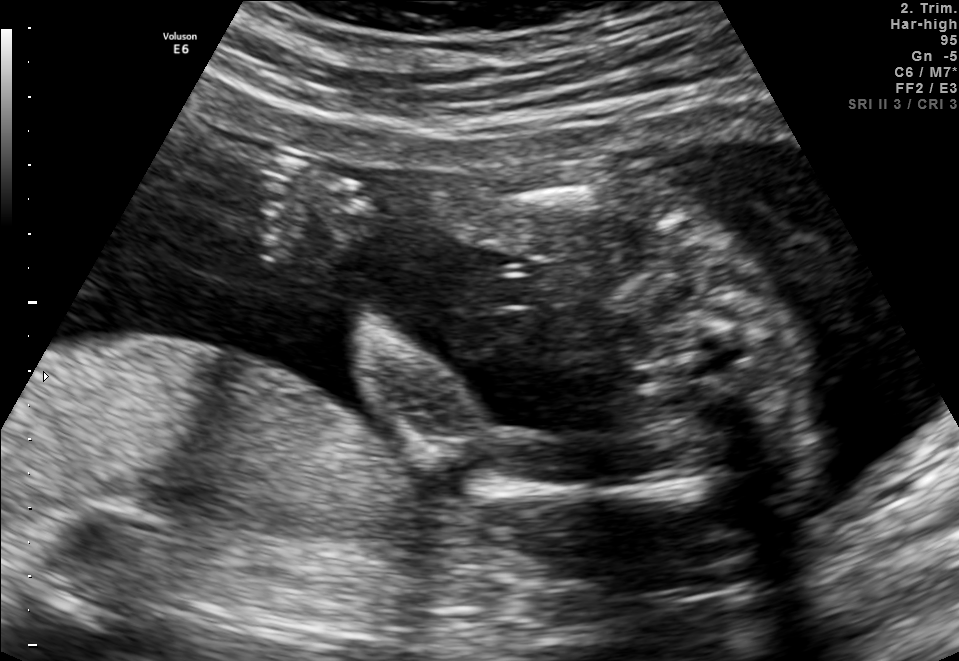
Classify this ultrasound image as one of these — fetal abdomen, fetal brain, fetal femur, fetal thorax, maternal cervix, or other. If it's fetal brain and one of the three standard brain planes (trans-thalamic, trans-cerebellum, trans-ventricular), name which.

Other